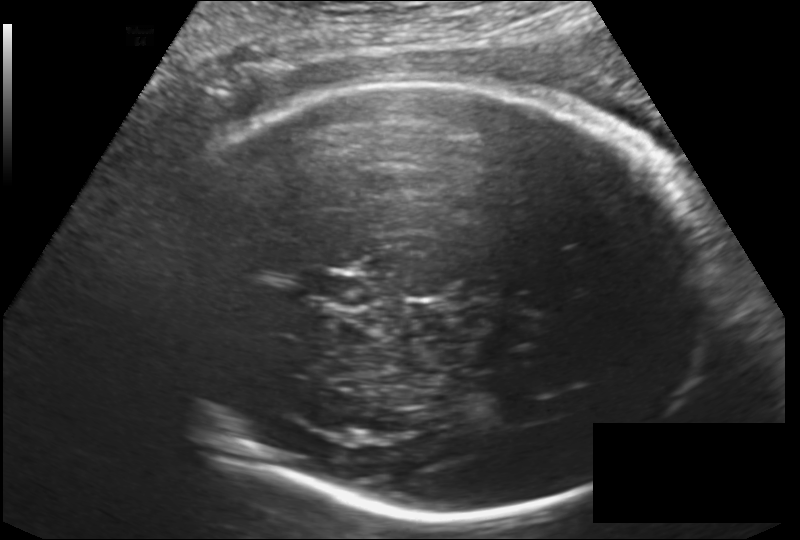
In this fetal head ultrasound, give bounding boxes for the head outline, cavum septum pellucidum (CSP), and lateral ventricle (LV), where visible. Image width: 145.9 mm.

Head: [156,80,702,519]
CSP: [304,265,374,312]